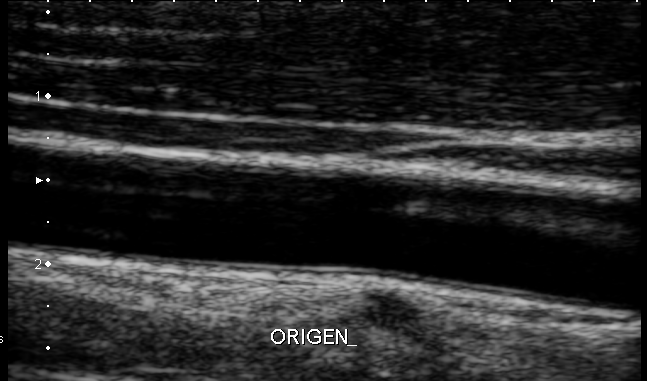
Which standard ultrasound plane is shown: fetal abdomen, fetal brain, fetal femur, fetal thorax, maternal cervix, or other? If it's fetal brain and one of the three standard brain planes (trans-thalamic, trans-cerebellum, trans-ventricular), name which.

Other